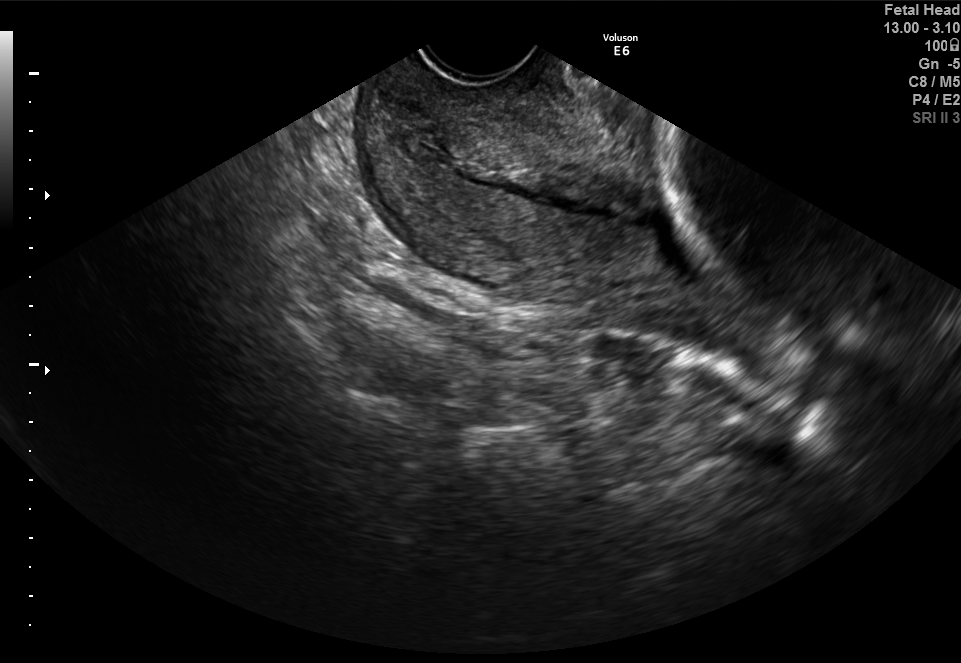
Which standard ultrasound plane is shown: fetal abdomen, fetal brain, fetal femur, fetal thorax, maternal cervix, or other? If it's fetal brain and one of the three standard brain planes (trans-thalamic, trans-cerebellum, trans-ventricular), name which.

Maternal cervix